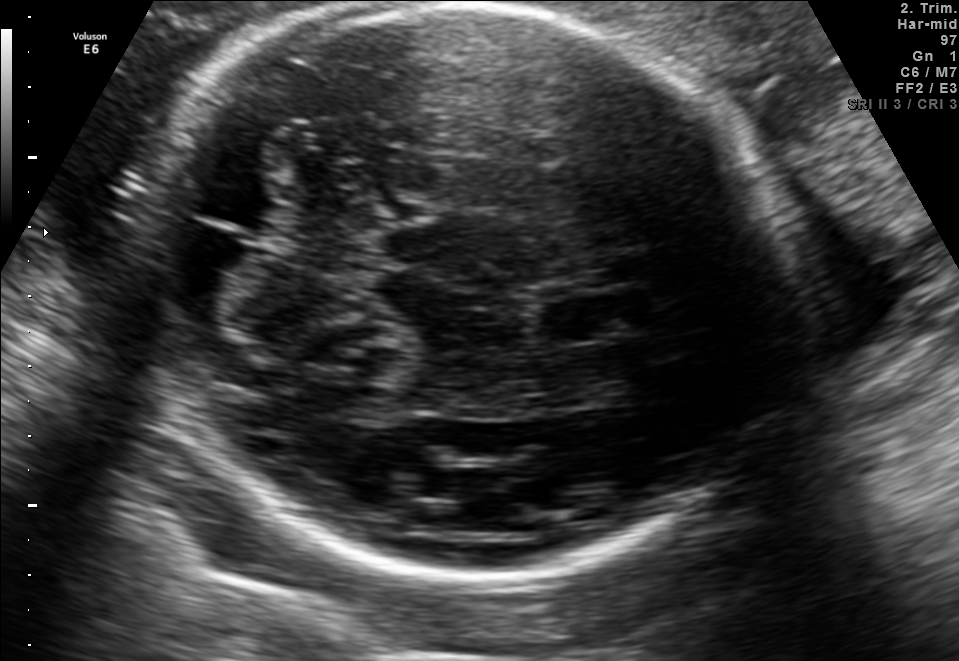
In this fetal brain, trans-cerebellum plane, give the bounding box of the fetal head.

[136,3,777,576]